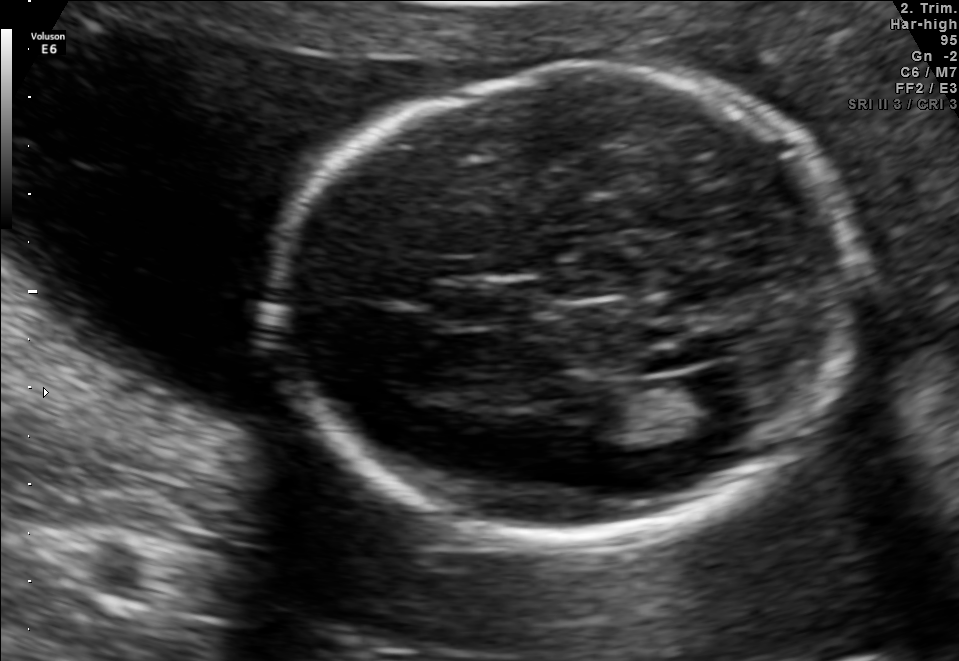
Fetal brain, trans-ventricular plane. Locate the cavum septum pellucidum.

CSP: [437,285,534,323]